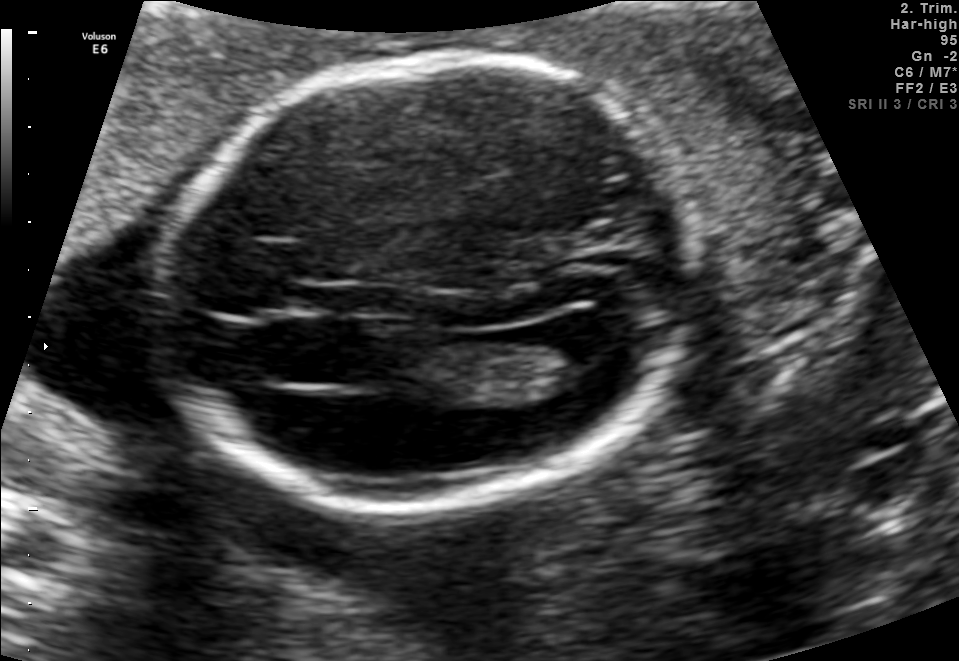
In this fetal brain, trans-ventricular plane, give the bounding box of the fetal head.

[147,48,708,527]